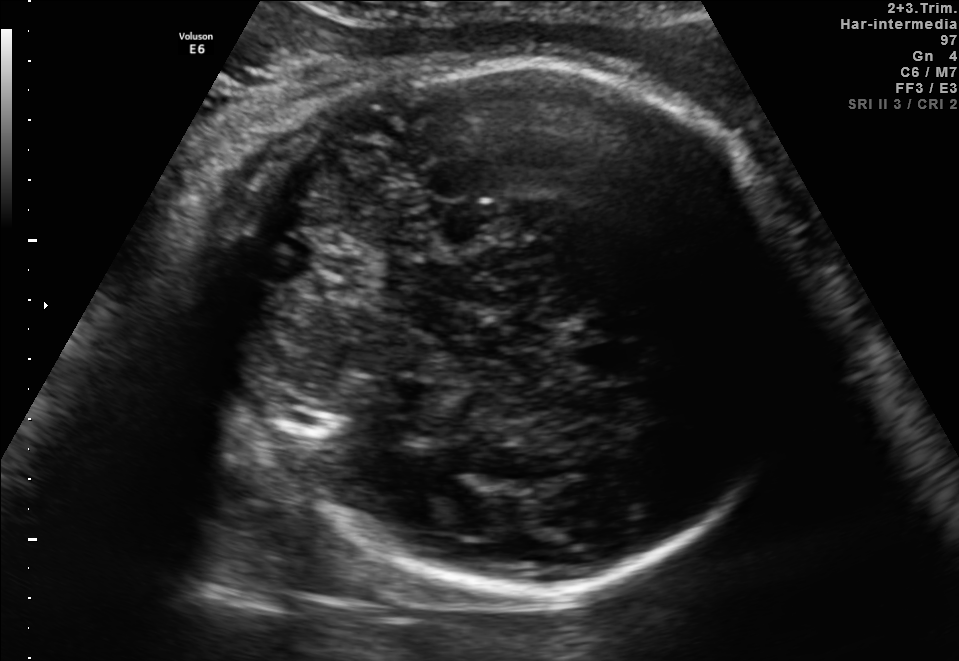
Fetal brain, trans-thalamic plane. Locate the fetal head and, if visible, the cavum septum pellucidum (CSP) and lateral ventricle (LV). Give bounding boxes as [x1,y1,x2,y2].

Head: [255,54,798,605]